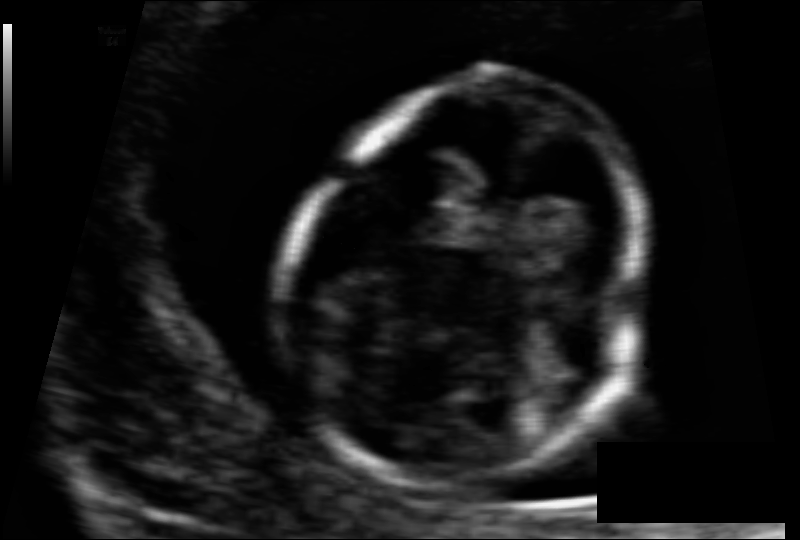
Fetal head ultrasound. Image width: 50.2 mm. Locate the fetal head and, if visible, the cavum septum pellucidum (CSP) and lateral ventricle (LV). Give bounding boxes as [x1,y1,x2,y2].

Head: [288,77,649,481]